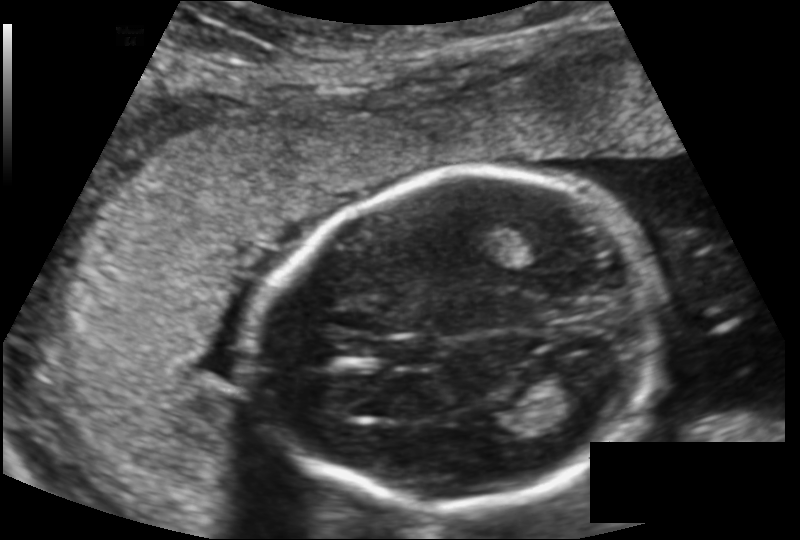
In this fetal head ultrasound, give the bounding box of the fetal head. Image width: 119.2 mm.

[249,175,657,507]